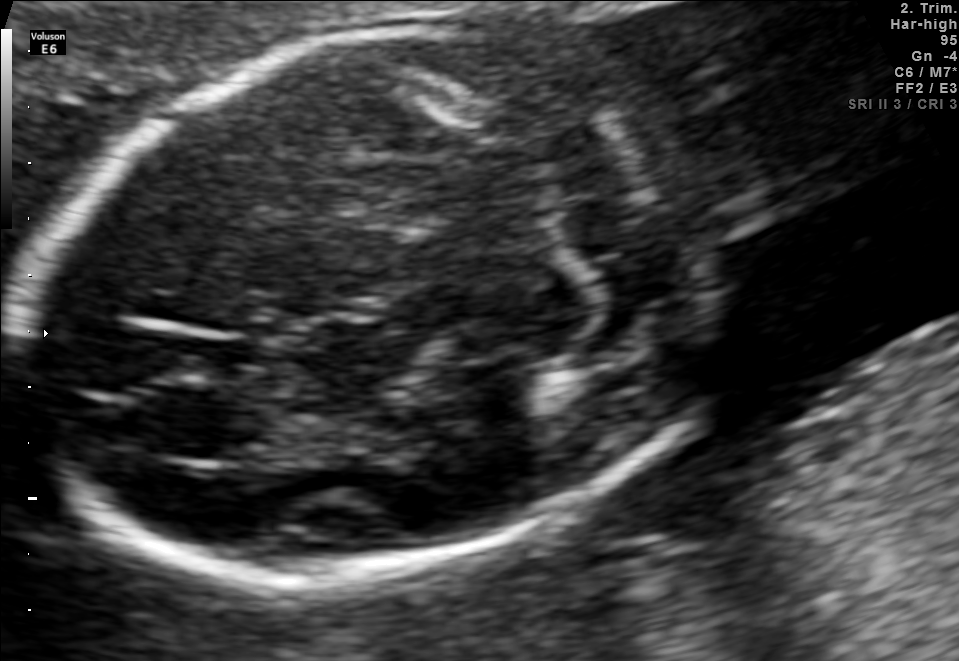
Identify the standard plane in this ultrasound image: fetal abdomen, fetal brain, fetal femur, fetal thorax, maternal cervix, or other. If it's fetal brain and one of the three standard brain planes (trans-thalamic, trans-cerebellum, trans-ventricular), name which.

Fetal brain (trans-cerebellum plane)